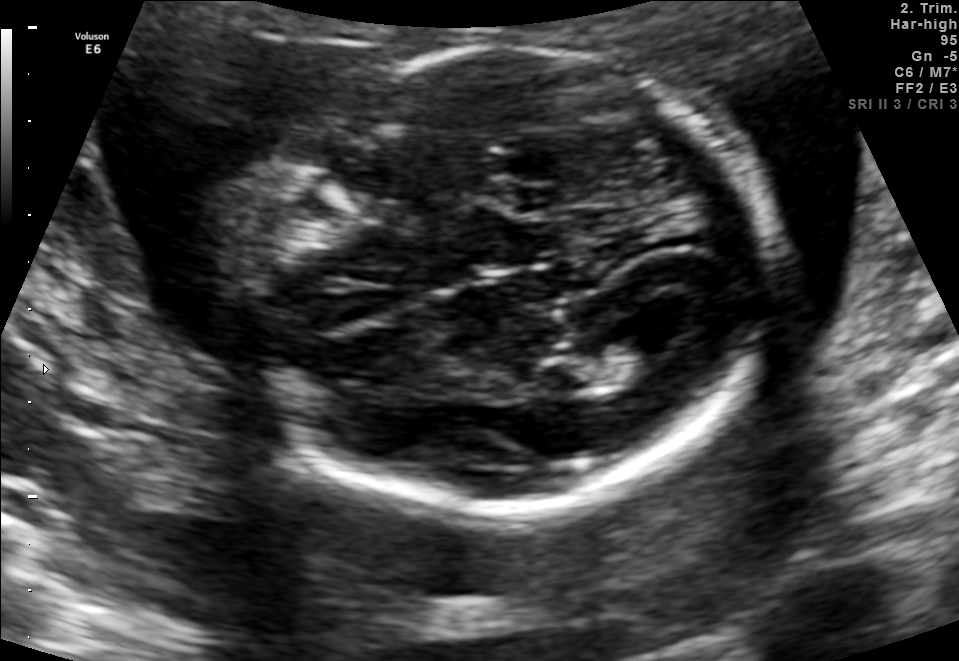
In this fetal brain, trans-ventricular plane, give bounding boxes for the head outline, cavum septum pellucidum (CSP), and lateral ventricle (LV), where visible.

Head: [216,42,787,519]